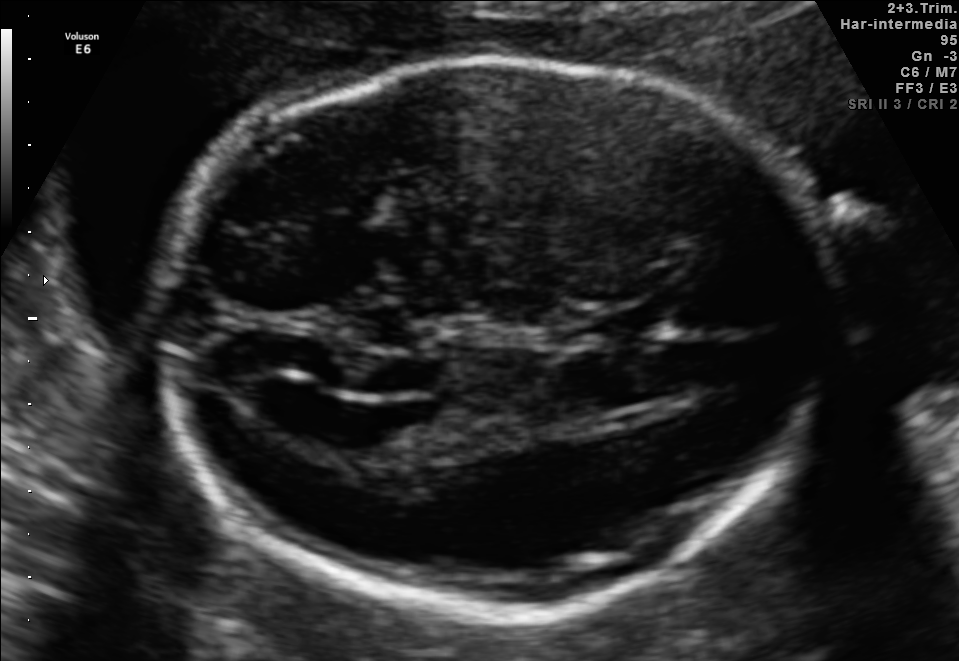
Fetal brain, trans-ventricular plane. Where is the fetal head?

Head bounding box: [143,47,864,626]